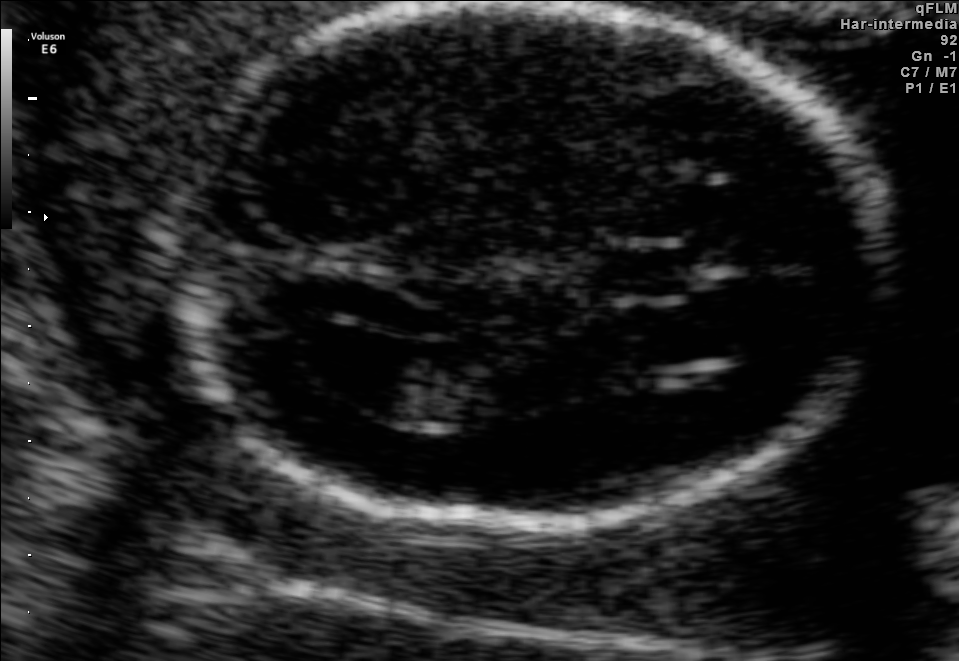
Fetal brain, trans-ventricular plane. Where is the fetal head?

Head bounding box: [141,3,908,546]